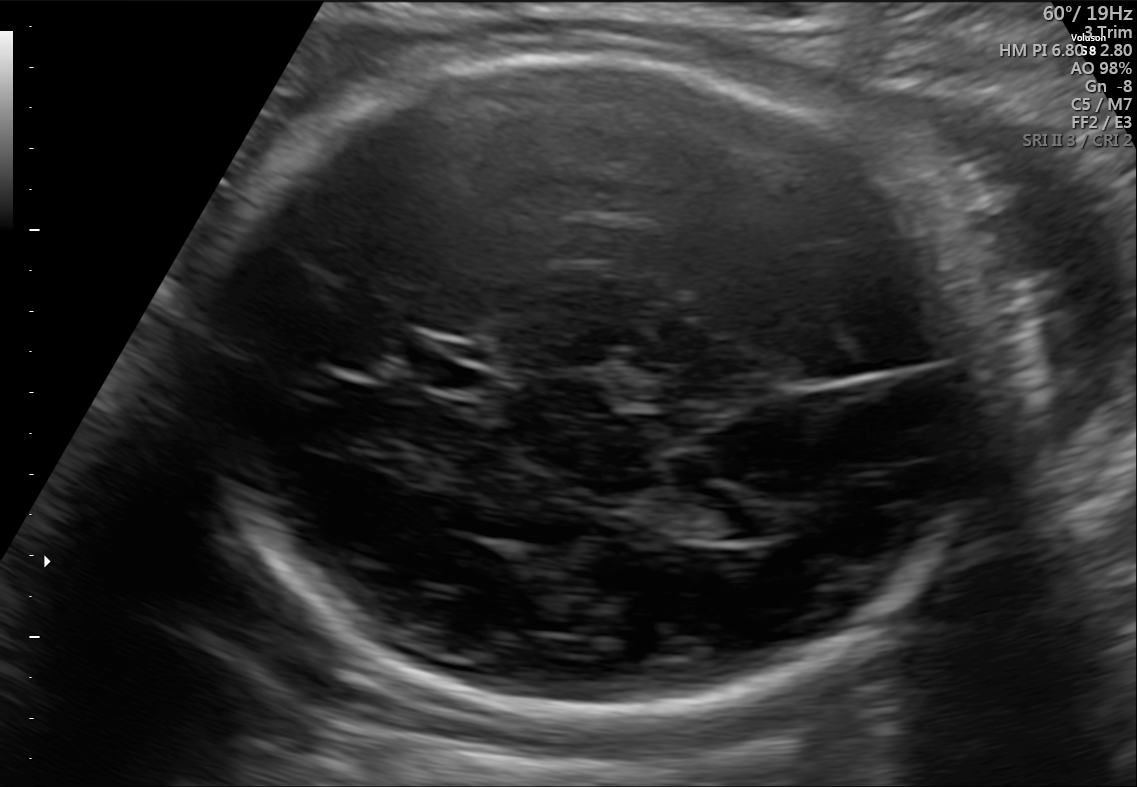
Fetal brain, trans-ventricular plane. Give [x1,y1,x2,y2] bounding boxes for each visible structure among: fetal head, CSP, LV.

Head: [173,51,988,736]
CSP: [393,328,498,402]
Lateral ventricle: [703,506,782,540]